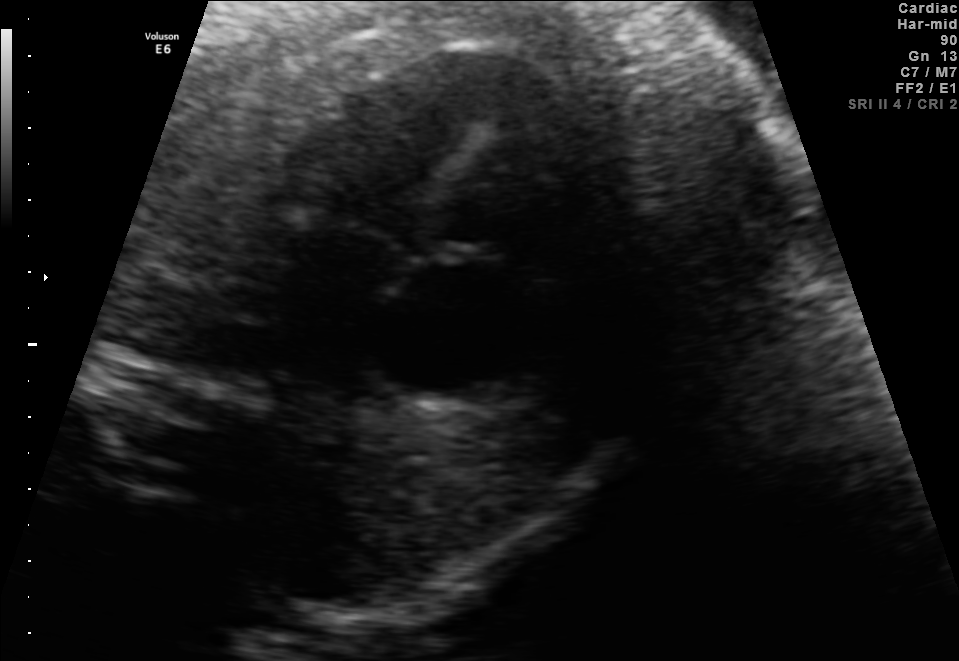
Which standard ultrasound plane is shown: fetal abdomen, fetal brain, fetal femur, fetal thorax, maternal cervix, or other? If it's fetal brain and one of the three standard brain planes (trans-thalamic, trans-cerebellum, trans-ventricular), name which.

Fetal thorax